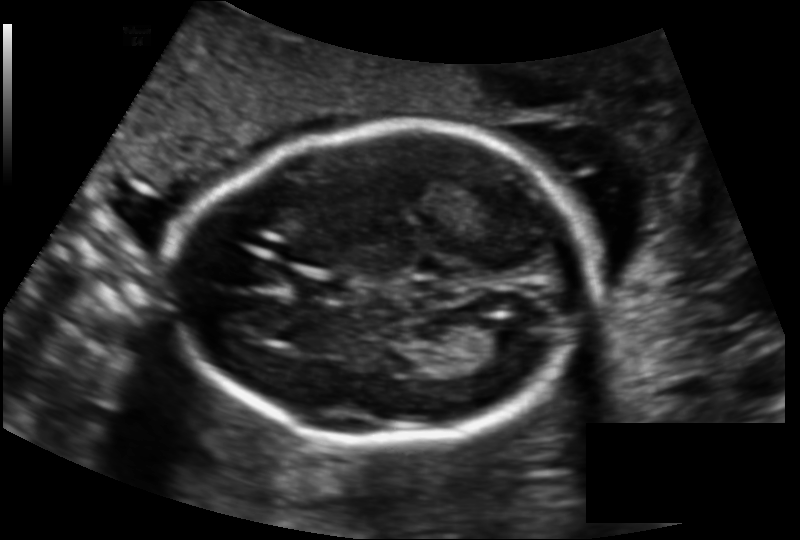
Fetal head ultrasound. Image width: 109.7 mm. Locate the lateral ventricle.

Lateral ventricle: [469,315,532,364]